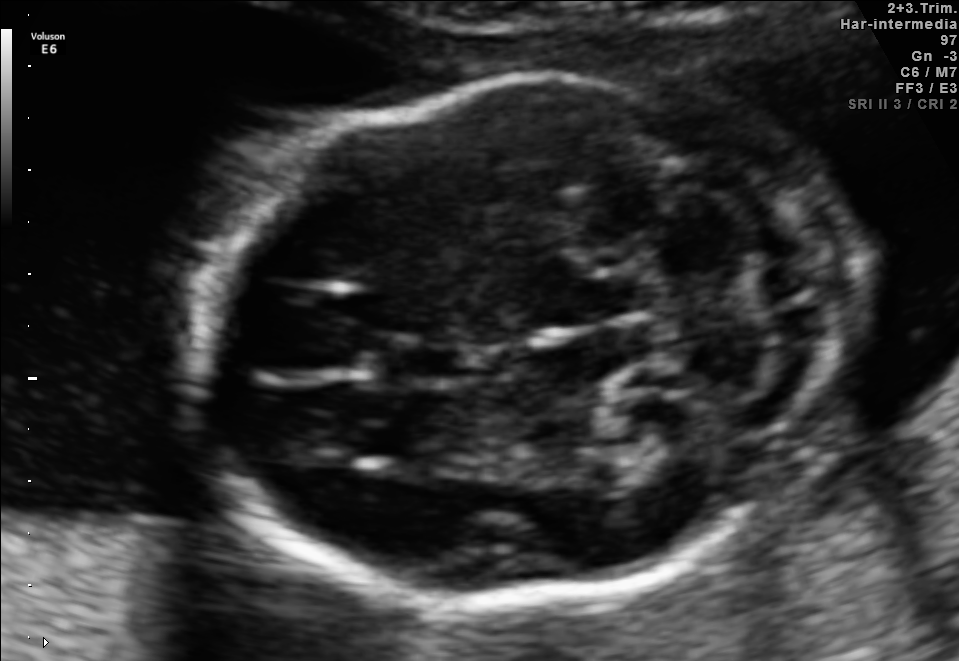
In this fetal brain, trans-cerebellum plane, give bounding boxes for the head outline, cavum septum pellucidum (CSP), and lateral ventricle (LV), where visible.

Head: [189,80,846,617]
CSP: [390,337,478,382]